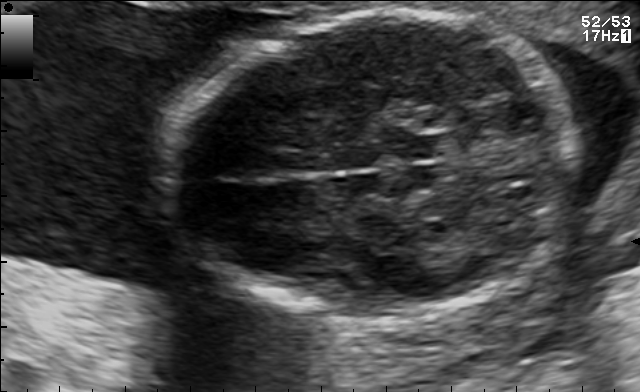
Which standard ultrasound plane is shown: fetal abdomen, fetal brain, fetal femur, fetal thorax, maternal cervix, or other? If it's fetal brain and one of the three standard brain planes (trans-thalamic, trans-cerebellum, trans-ventricular), name which.

Fetal brain (trans-thalamic plane)